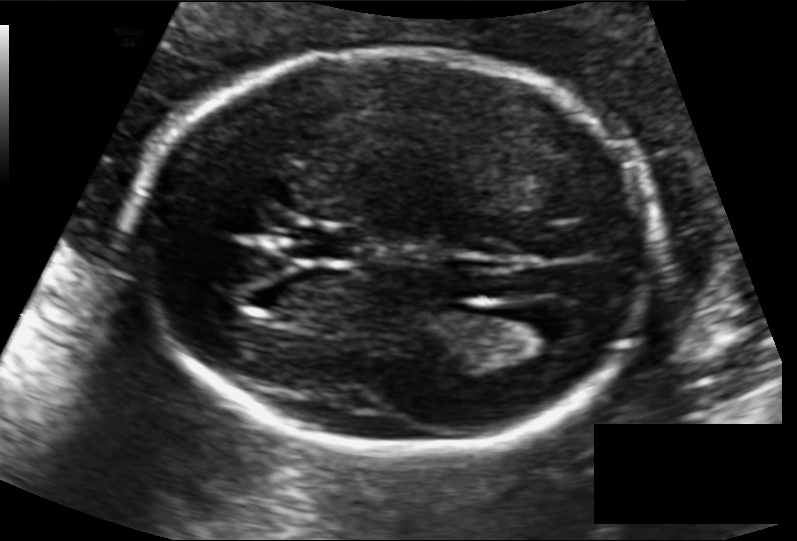
Fetal head ultrasound. Image width: 94.0 mm. Where is the lateral ventricle?

Lateral ventricle bounding box: [489,294,584,367]